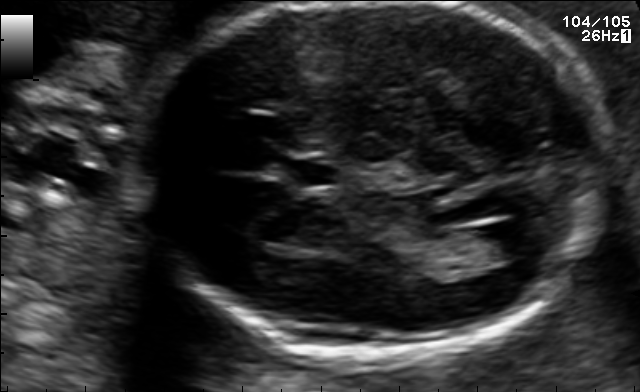
In this fetal brain, trans-ventricular plane, give the bounding box of the lateral ventricle.

[478,207,556,265]